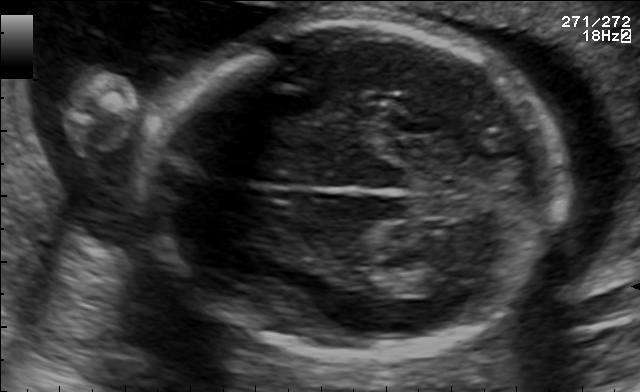
In this fetal brain, trans-thalamic plane, give the bounding box of the lateral ventricle.

[406,263,477,300]